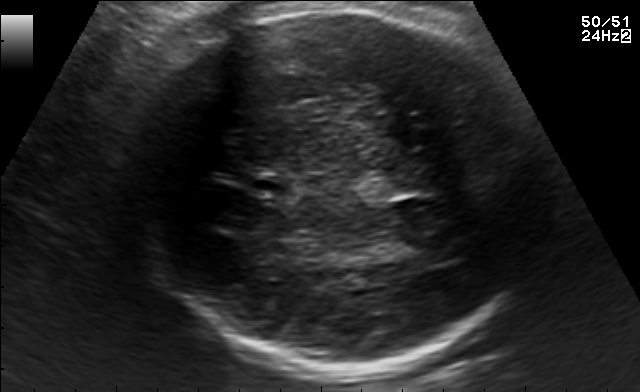
In this fetal brain, trans-thalamic plane, give the bounding box of the fetal head.

[132,8,537,372]